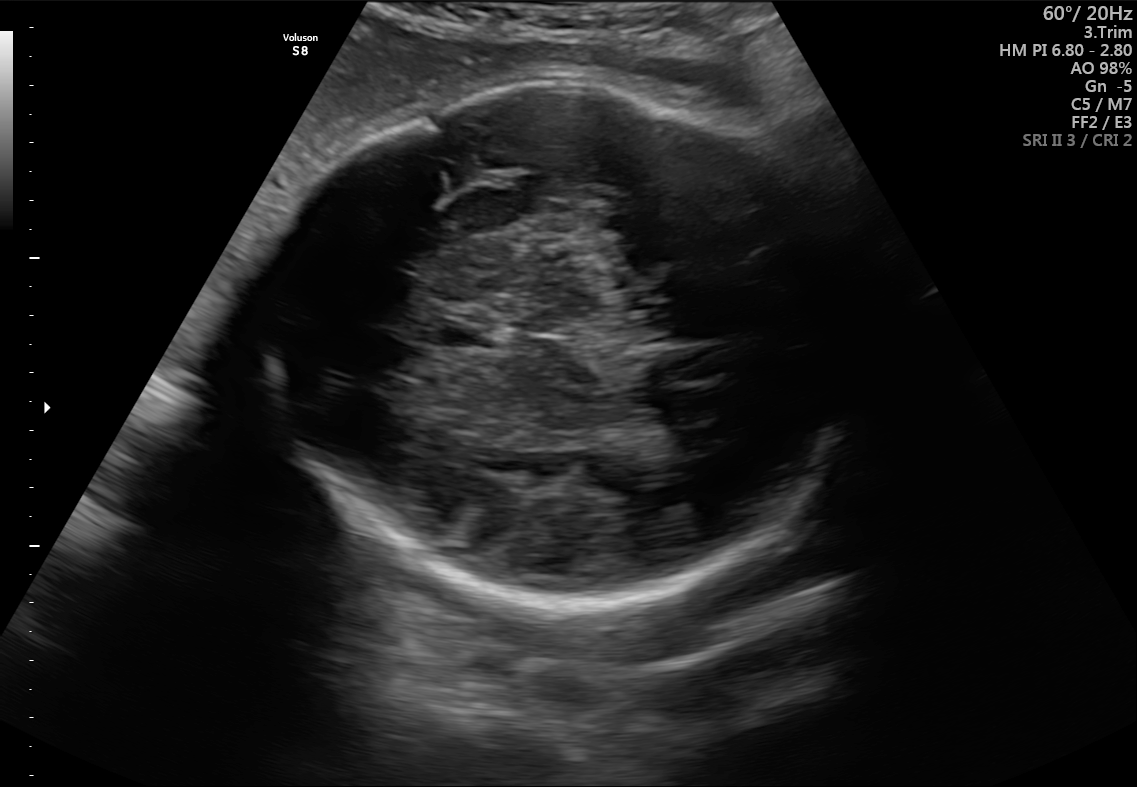
Fetal brain, trans-thalamic plane. Locate the fetal head.

Head: [257,77,870,612]